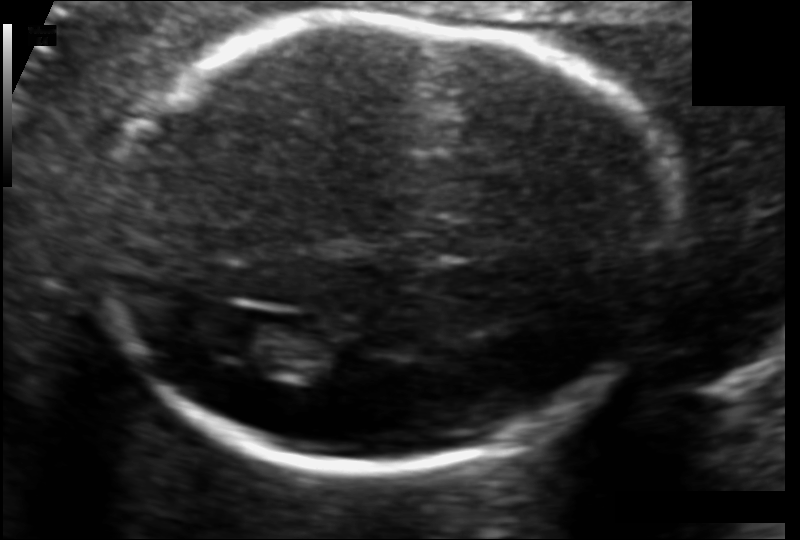
Fetal head ultrasound. Image width: 84.9 mm. Locate the lateral ventricle.

Lateral ventricle: [205,314,312,374]